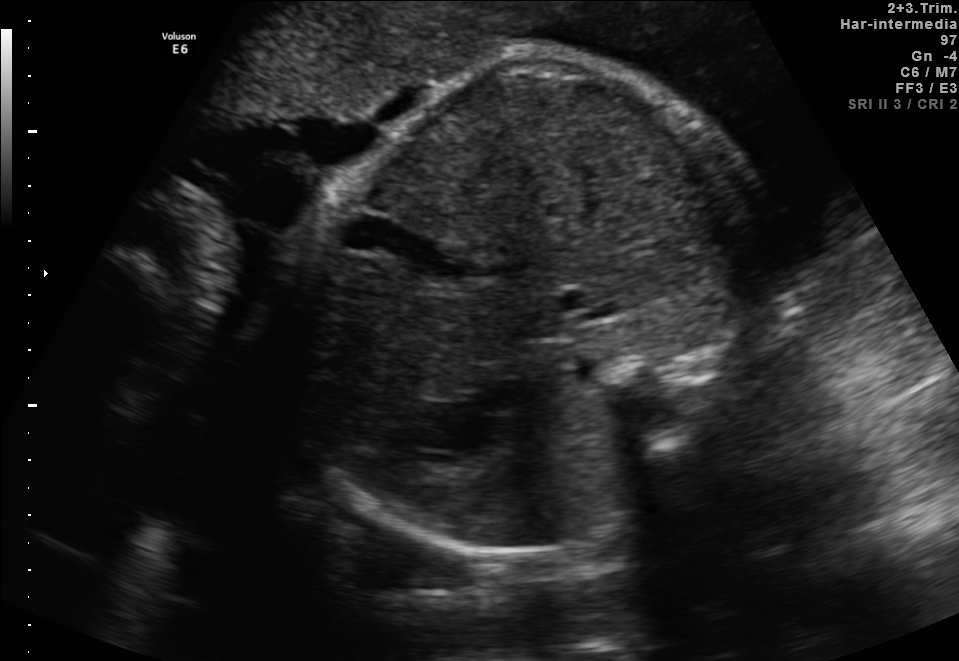
Which standard ultrasound plane is shown: fetal abdomen, fetal brain, fetal femur, fetal thorax, maternal cervix, or other? If it's fetal brain and one of the three standard brain planes (trans-thalamic, trans-cerebellum, trans-ventricular), name which.

Fetal abdomen